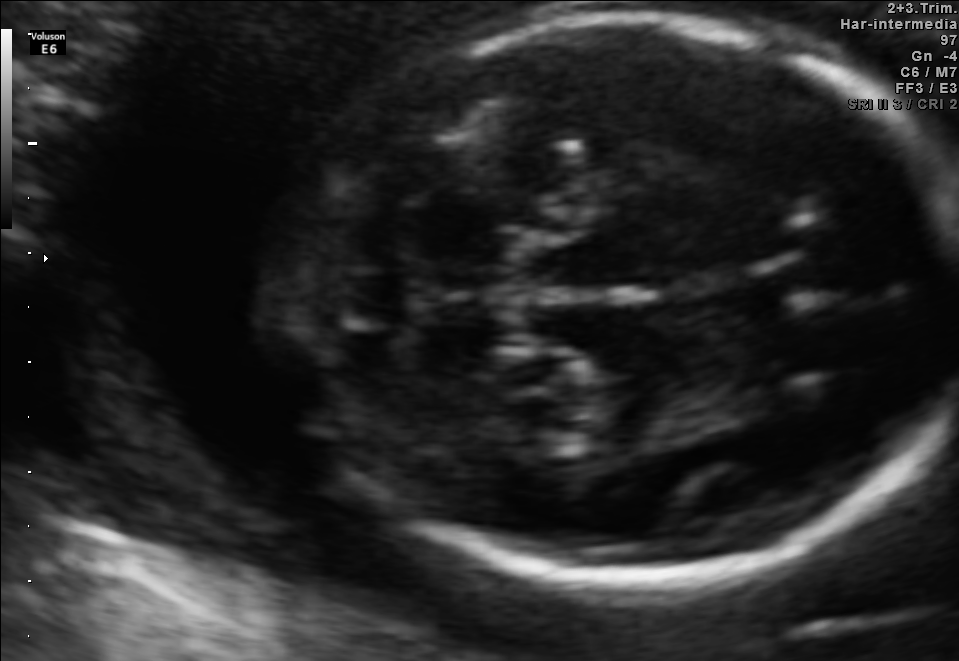
In this fetal brain, trans-cerebellum plane, give the bounding box of the fetal head.

[284,14,957,581]